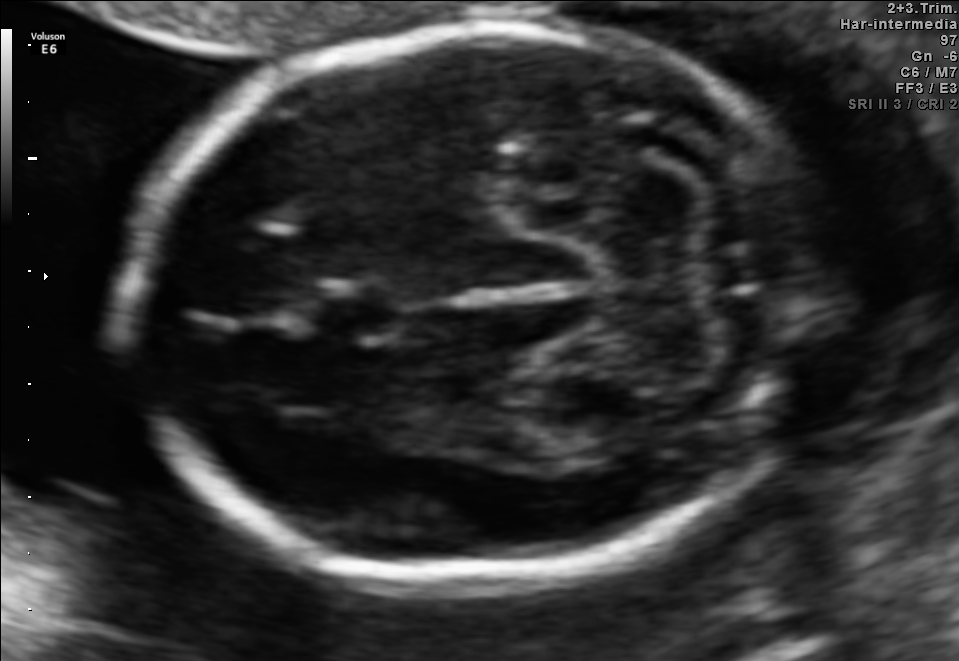
This is a 2D ultrasound frame. Does it show fetal abdomen, fetal brain, fetal femur, fetal thorax, maternal cervix, or other? If it's fetal brain and one of the three standard brain planes (trans-thalamic, trans-cerebellum, trans-ventricular), name which.

Fetal brain (trans-cerebellum plane)